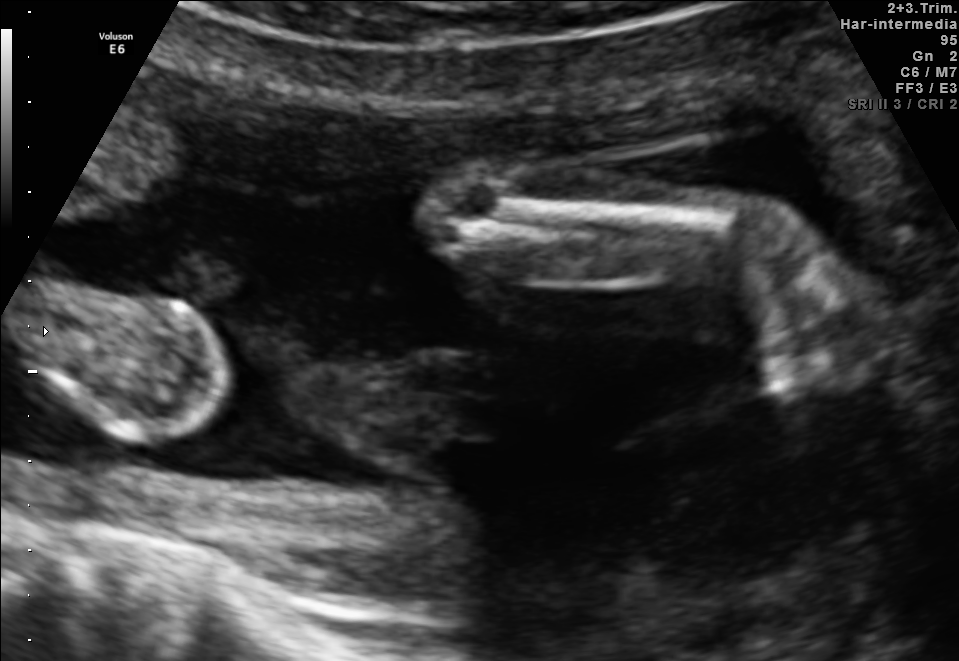
This is a 2D ultrasound frame. Does it show fetal abdomen, fetal brain, fetal femur, fetal thorax, maternal cervix, or other? If it's fetal brain and one of the three standard brain planes (trans-thalamic, trans-cerebellum, trans-ventricular), name which.

Other